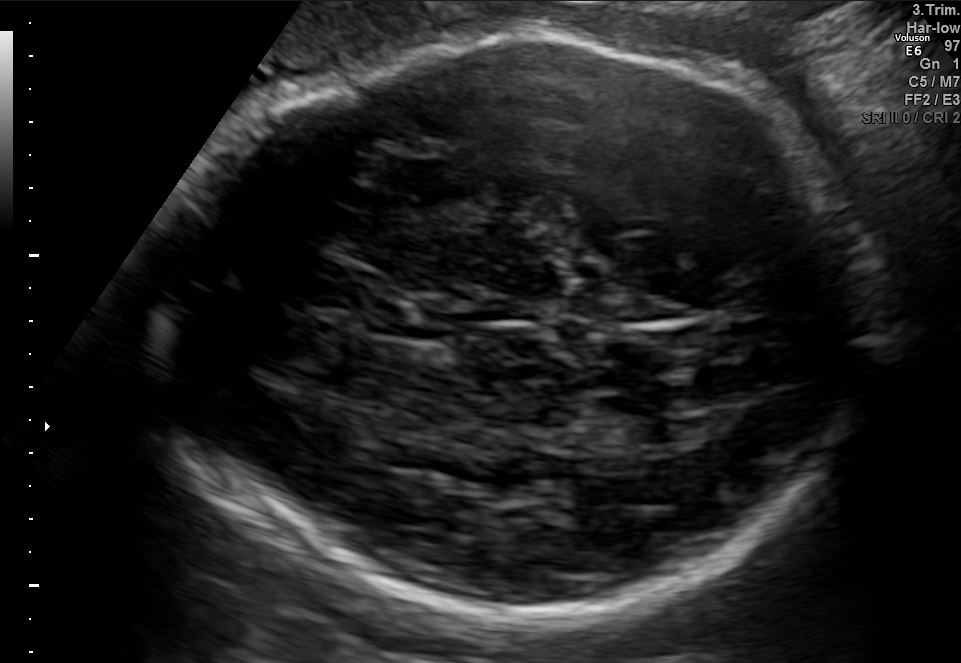
Fetal brain, trans-thalamic plane. Where is the fetal head?

Head bounding box: [150,33,875,616]